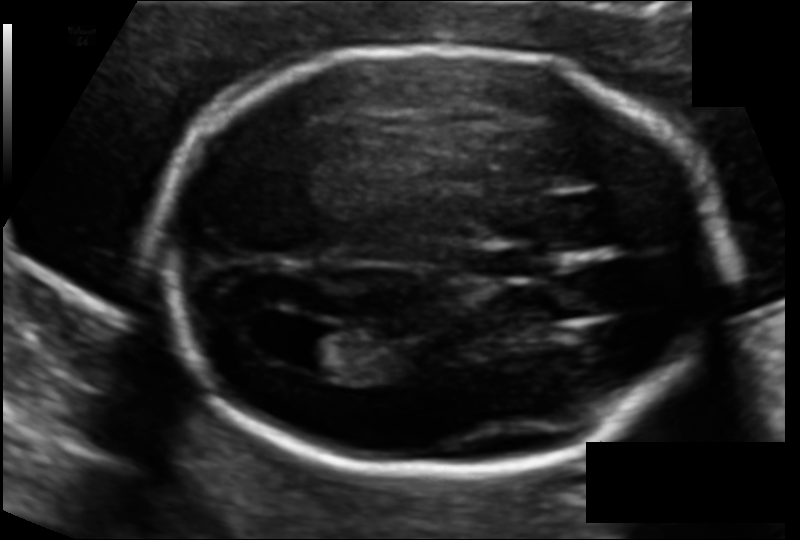
Fetal head ultrasound. Image width: 89.4 mm. Locate the fetal head and, if visible, the cavum septum pellucidum (CSP) and lateral ventricle (LV). Give bounding boxes as [x1,y1,x2,y2].

Head: [164,48,724,469]
CSP: [467,247,539,280]
Lateral ventricle: [291,320,371,384]